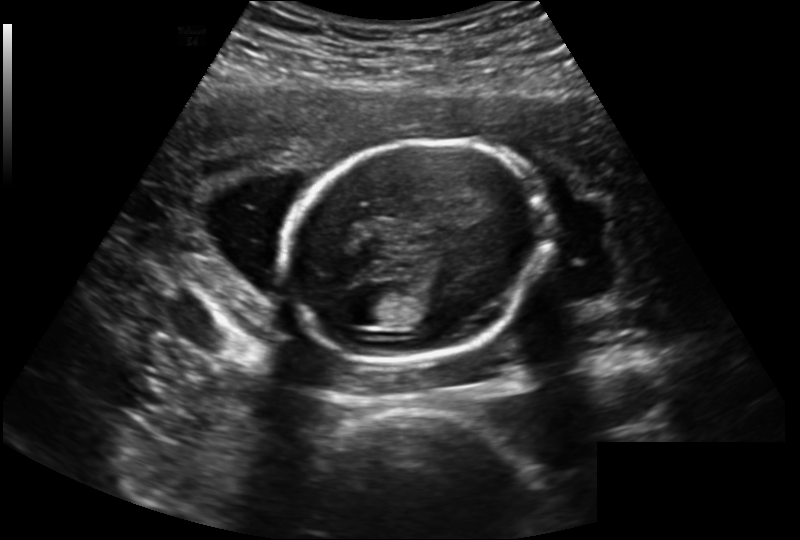
Fetal head ultrasound. Image width: 161.7 mm. Where is the lateral ventricle?

Lateral ventricle bounding box: [332,291,385,327]